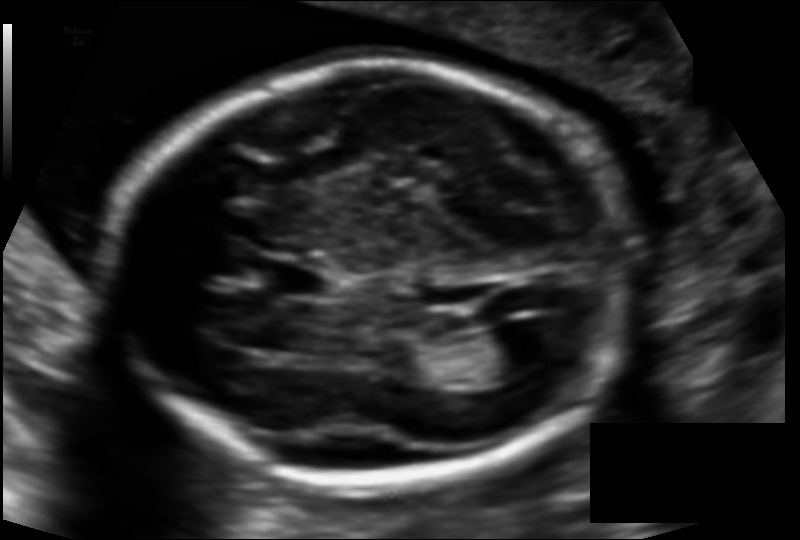
Fetal head ultrasound. Image width: 96.7 mm. Locate the cavum septum pellucidum.

CSP: [259,256,330,300]